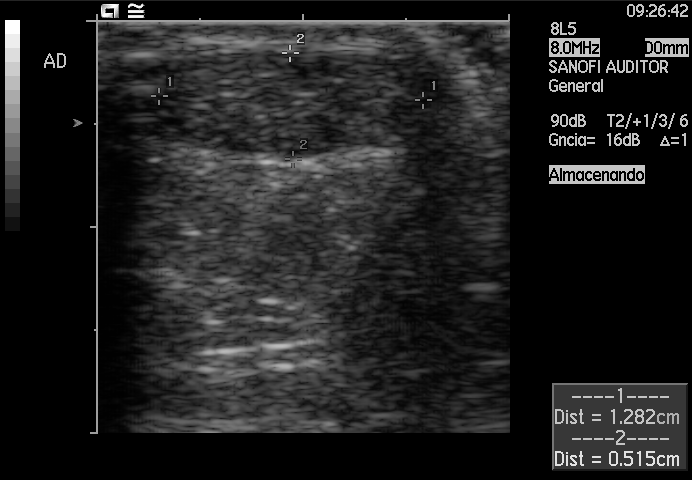
Classify this ultrasound image as one of these — fetal abdomen, fetal brain, fetal femur, fetal thorax, maternal cervix, or other. If it's fetal brain and one of the three standard brain planes (trans-thalamic, trans-cerebellum, trans-ventricular), name which.

Other